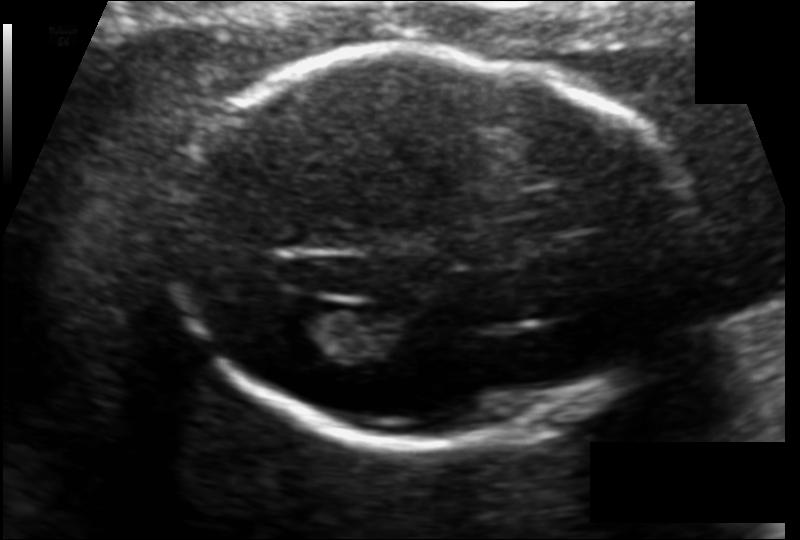
Fetal head ultrasound. Image width: 96.2 mm. Where is the fetal head?

Head bounding box: [175,49,688,450]